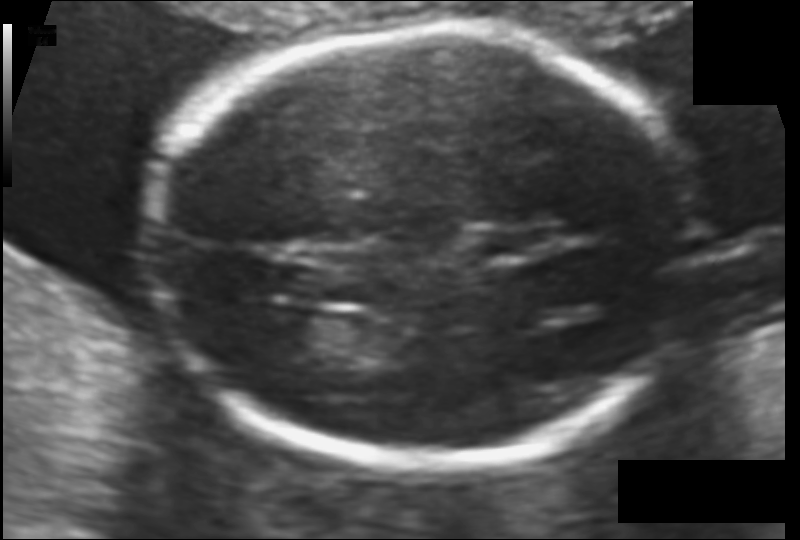
In this fetal head ultrasound, give bounding boxes for the head outline, cavum septum pellucidum (CSP), and lateral ventricle (LV), where visible. Image width: 82.1 mm.

Head: [149,29,697,465]